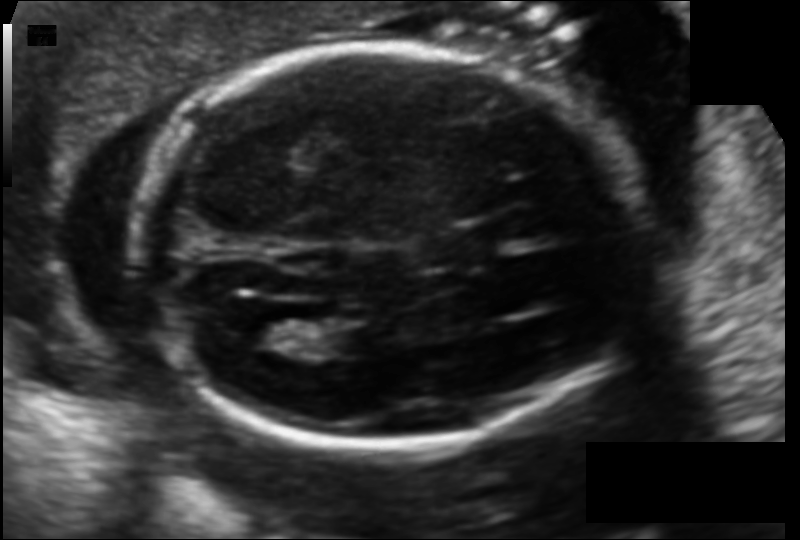
Fetal head ultrasound. Image width: 96.5 mm. Locate the fetal head.

Head: [137,45,633,451]